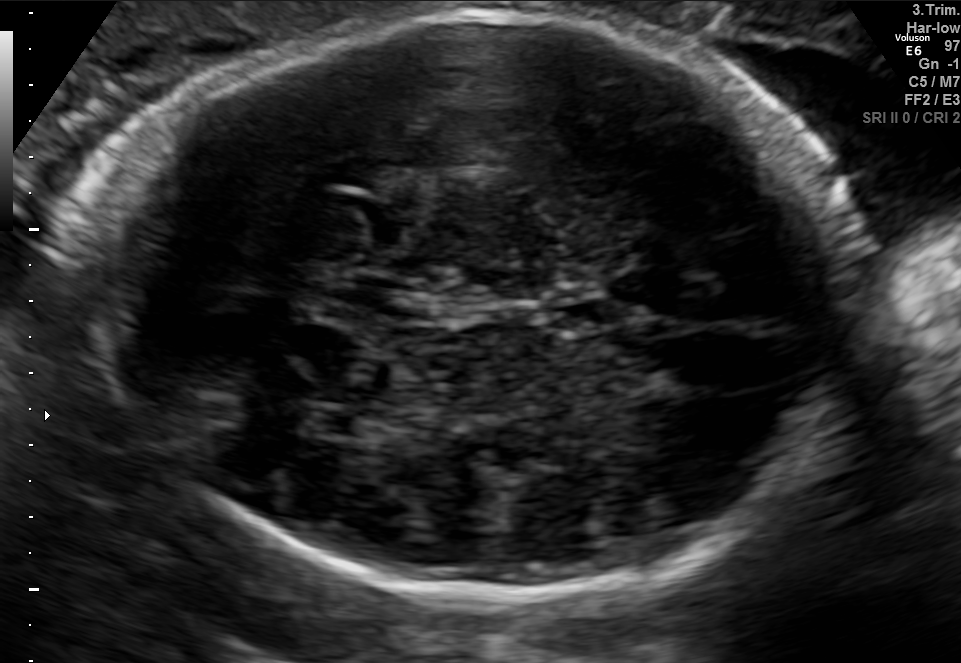
Fetal brain, trans-thalamic plane. Give [x1,y1,x2,y2] bounding boxes for each visible structure among: fetal head, CSP, LV.

Head: [76,14,853,593]
CSP: [546,291,633,336]
Lateral ventricle: [298,401,381,441]